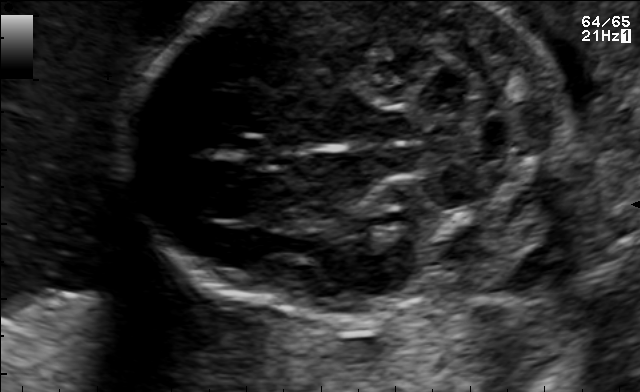
Fetal brain, trans-cerebellum plane. Where is the fetal head?

Head bounding box: [126,1,561,315]